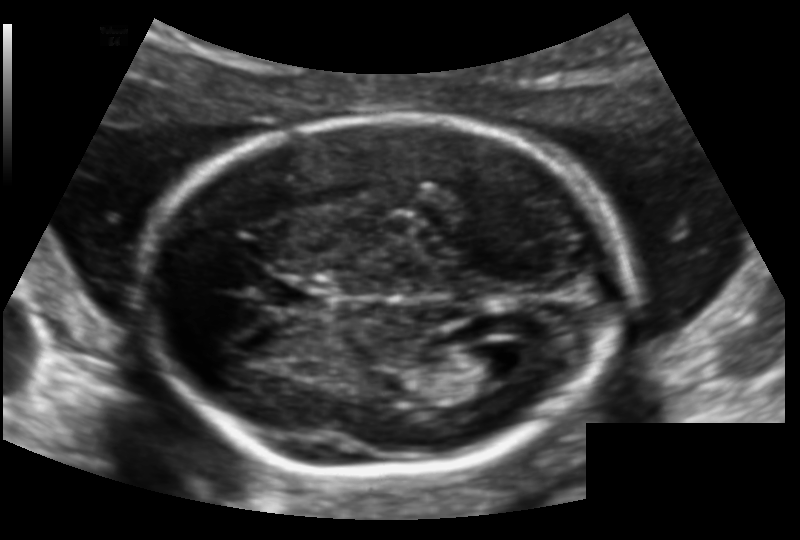
From this fetal ultrasound, estimate the head circumference (image width 102.0 mm).

Head circumference: 174.1 mm.